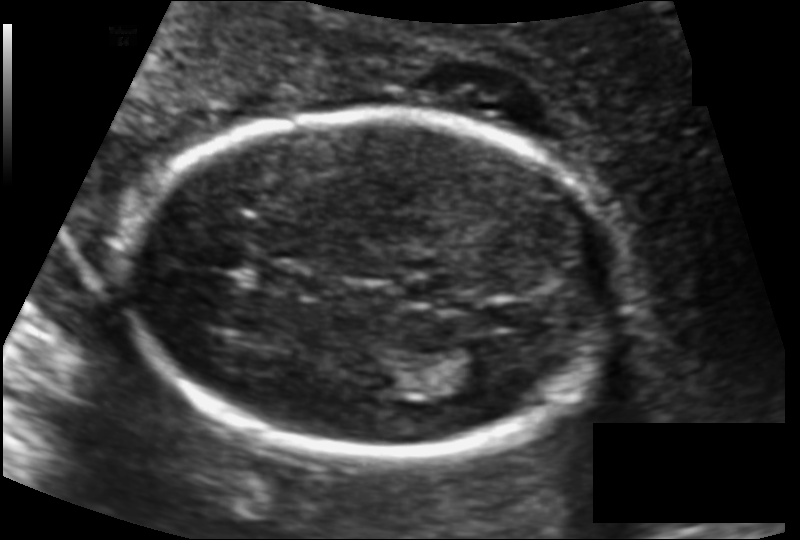
Fetal head ultrasound. Image width: 93.7 mm. Locate the fetal head and, if visible, the cavum septum pellucidum (CSP) and lateral ventricle (LV). Give bounding boxes as [x1,y1,x2,y2].

Head: [130,110,613,456]
CSP: [251,259,319,303]
Lateral ventricle: [437,339,510,393]